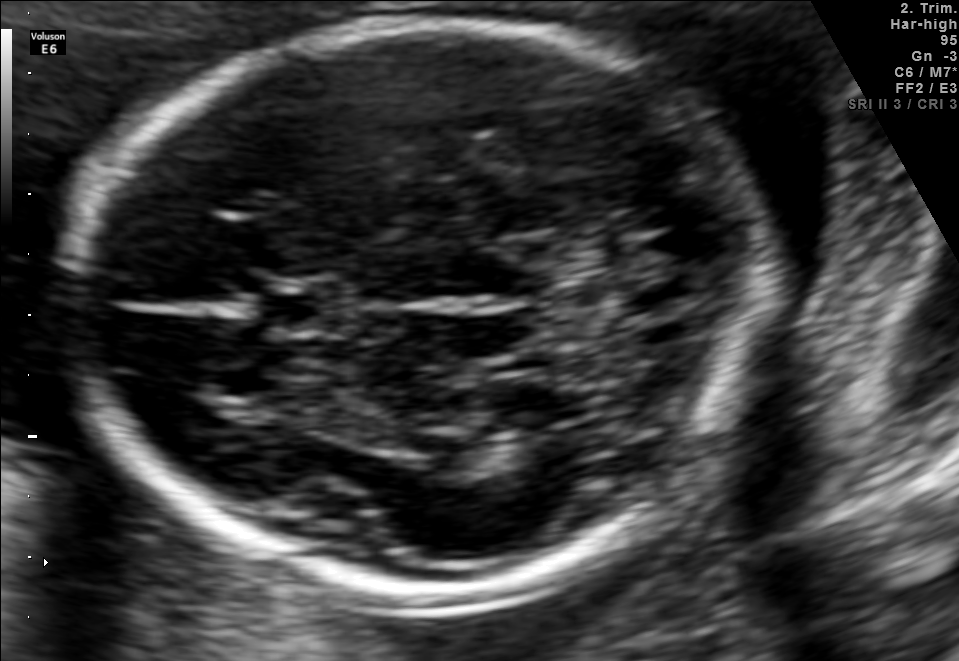
Fetal brain, trans-thalamic plane. Give [x1,y1,x2,y2] bounding boxes for each visible structure among: fetal head, CSP, LV.

Head: [70,24,781,597]
CSP: [266,282,346,329]